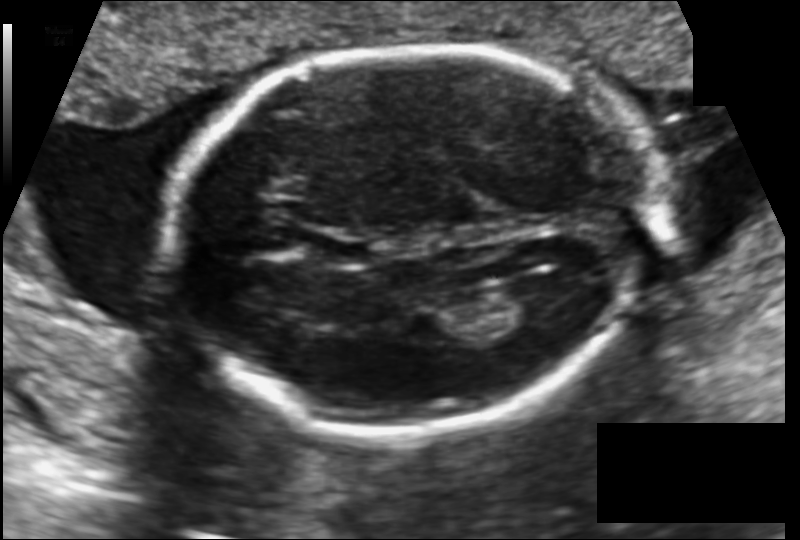
Estimate the fetal head circumference from this 2D ultrasound.

Head circumference: 187.2 mm (image width 106.0 mm).